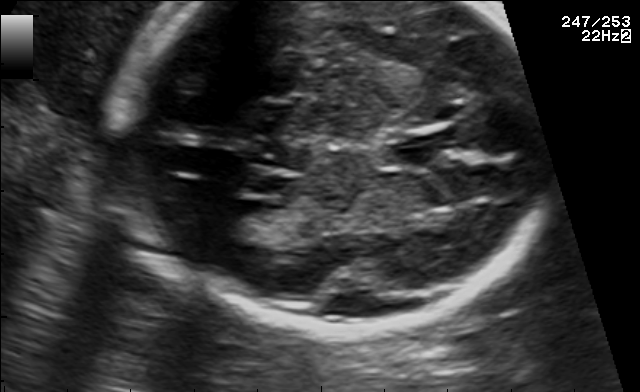
Classify this ultrasound image as one of these — fetal abdomen, fetal brain, fetal femur, fetal thorax, maternal cervix, or other. If it's fetal brain and one of the three standard brain planes (trans-thalamic, trans-cerebellum, trans-ventricular), name which.

Fetal brain (trans-thalamic plane)